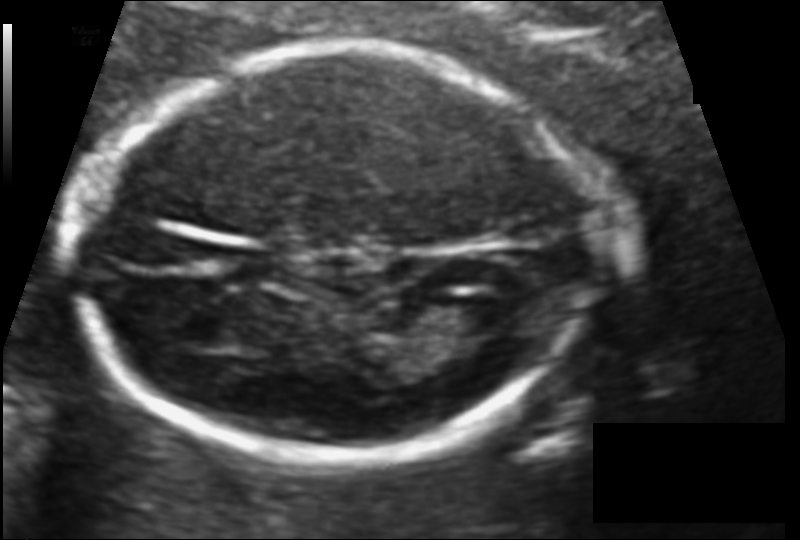
Fetal head ultrasound. Image width: 81.3 mm. Locate the lateral ventricle.

Lateral ventricle: [436,294,507,336]